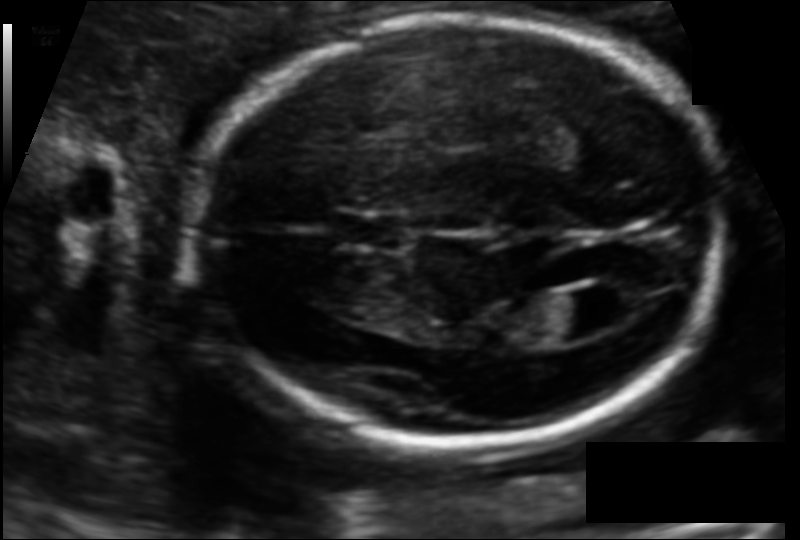
What is the fetal head circumference? Image width is 90.0 mm.

174.2 mm